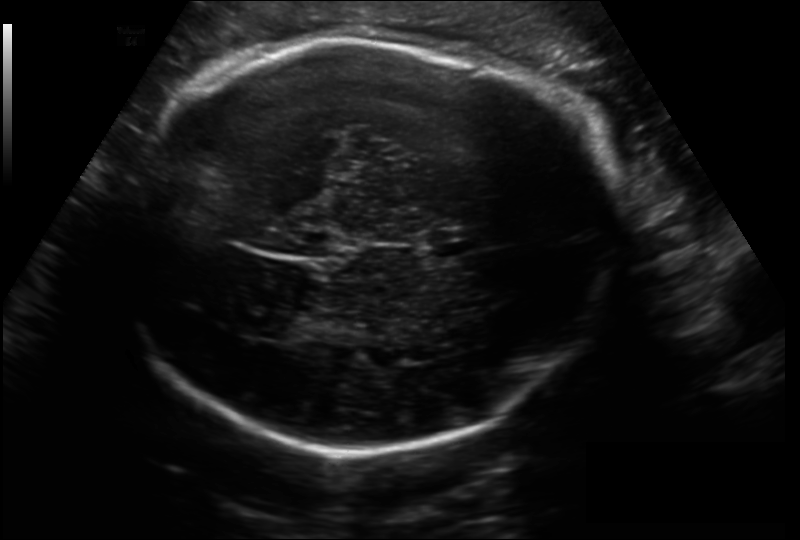
Fetal head ultrasound. Image width: 164.9 mm. Where is the fetal head?

Head bounding box: [109,40,619,453]